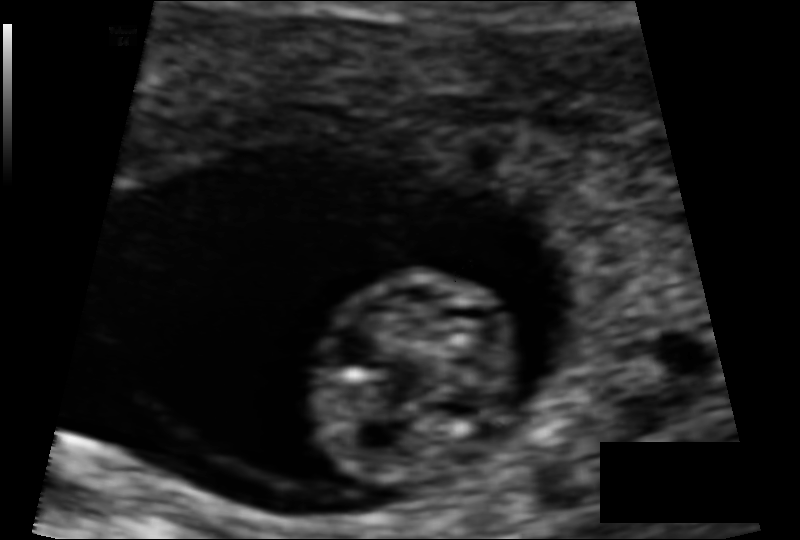
In this fetal head ultrasound, give bounding boxes for the head outline, cavum septum pellucidum (CSP), and lateral ventricle (LV), where visible. Image width: 55.3 mm.

Head: [310,269,523,485]